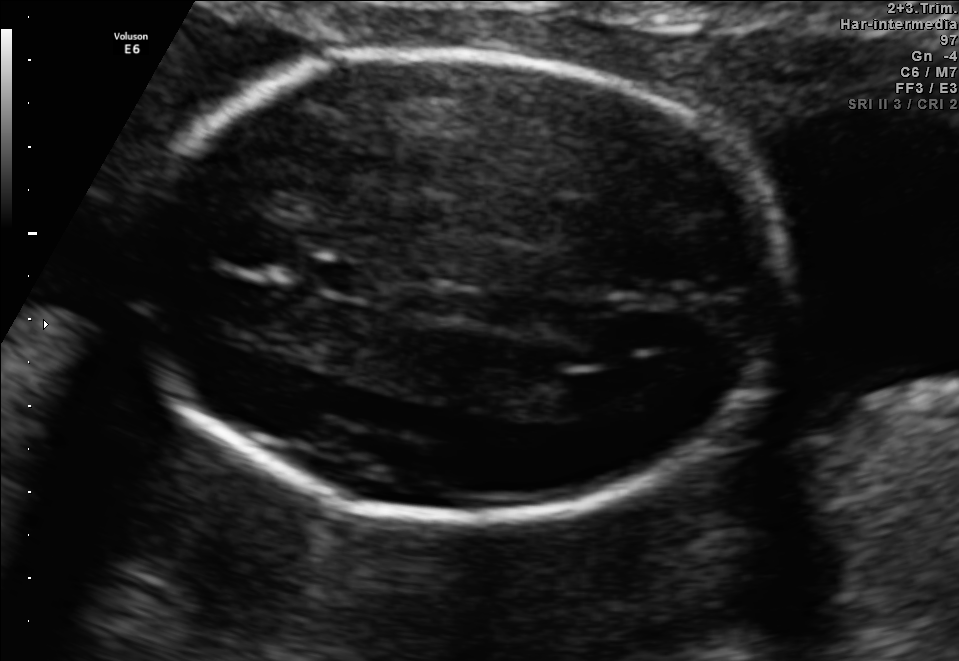
Fetal brain, trans-ventricular plane. Give [x1,y1,x2,y2] bounding boxes for each visible structure among: fetal head, CSP, LV.

Head: [118,46,805,531]